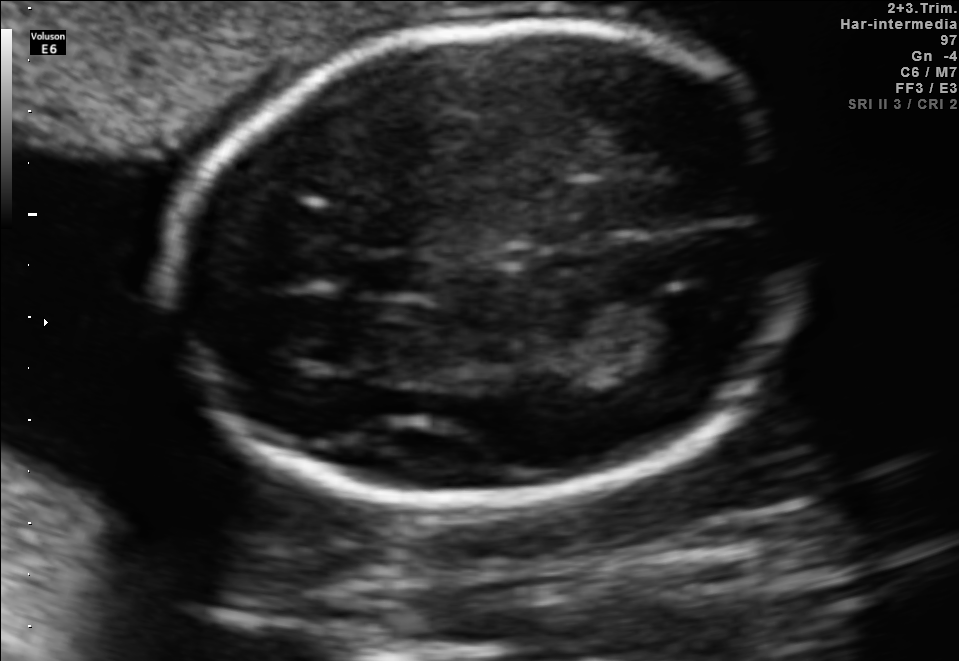
In this fetal brain, trans-thalamic plane, give bounding boxes for the head outline, cavum septum pellucidum (CSP), and lateral ventricle (LV), where visible.

Head: [170,21,801,506]
CSP: [351,259,429,292]
Lateral ventricle: [580,287,716,370]